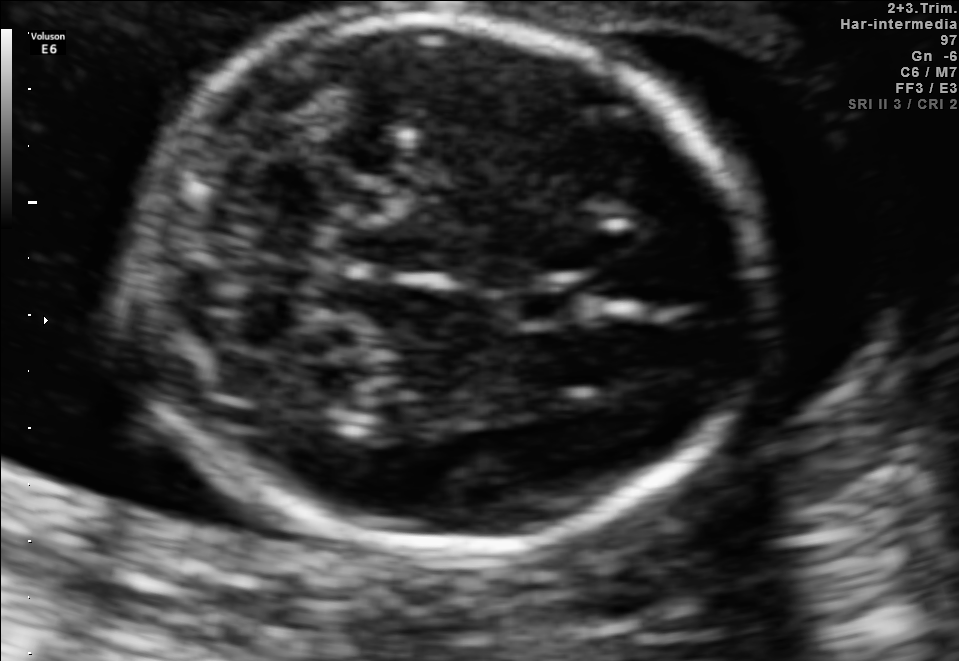
In this fetal brain, trans-cerebellum plane, give bounding boxes for the head outline, cavum septum pellucidum (CSP), and lateral ventricle (LV), where visible.

Head: [138,13,757,552]
CSP: [506,278,581,329]